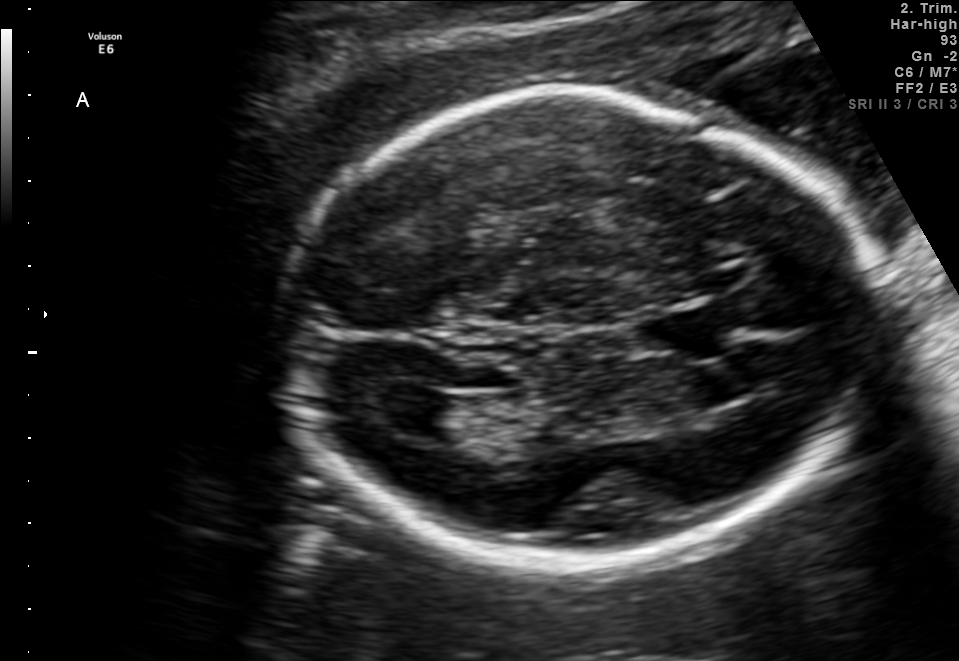
Which standard ultrasound plane is shown: fetal abdomen, fetal brain, fetal femur, fetal thorax, maternal cervix, or other? If it's fetal brain and one of the three standard brain planes (trans-thalamic, trans-cerebellum, trans-ventricular), name which.

Fetal brain (trans-ventricular plane)